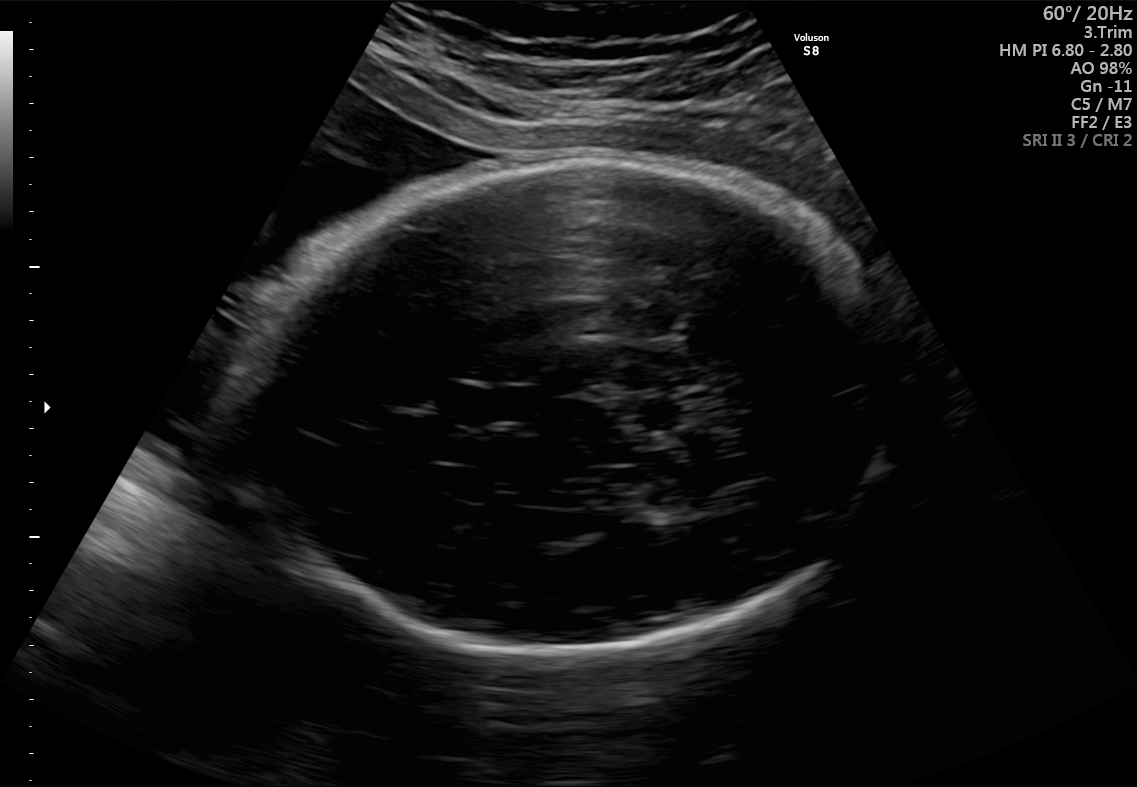
Which standard ultrasound plane is shown: fetal abdomen, fetal brain, fetal femur, fetal thorax, maternal cervix, or other? If it's fetal brain and one of the three standard brain planes (trans-thalamic, trans-cerebellum, trans-ventricular), name which.

Fetal brain (trans-thalamic plane)